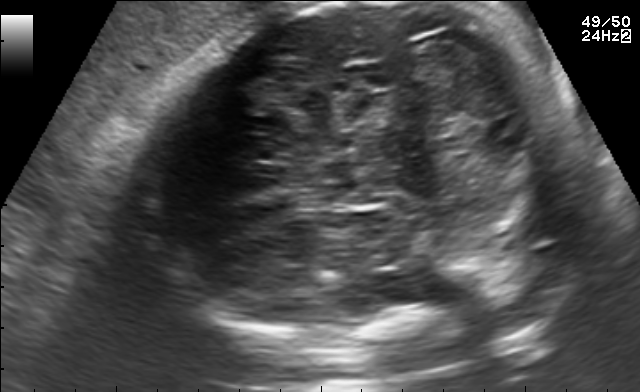
Fetal brain, trans-cerebellum plane. Locate the fetal head and, if visible, the cavum septum pellucidum (CSP) and lateral ventricle (LV). Give bounding boxes as [x1,y1,x2,y2].

Head: [135,1,587,345]